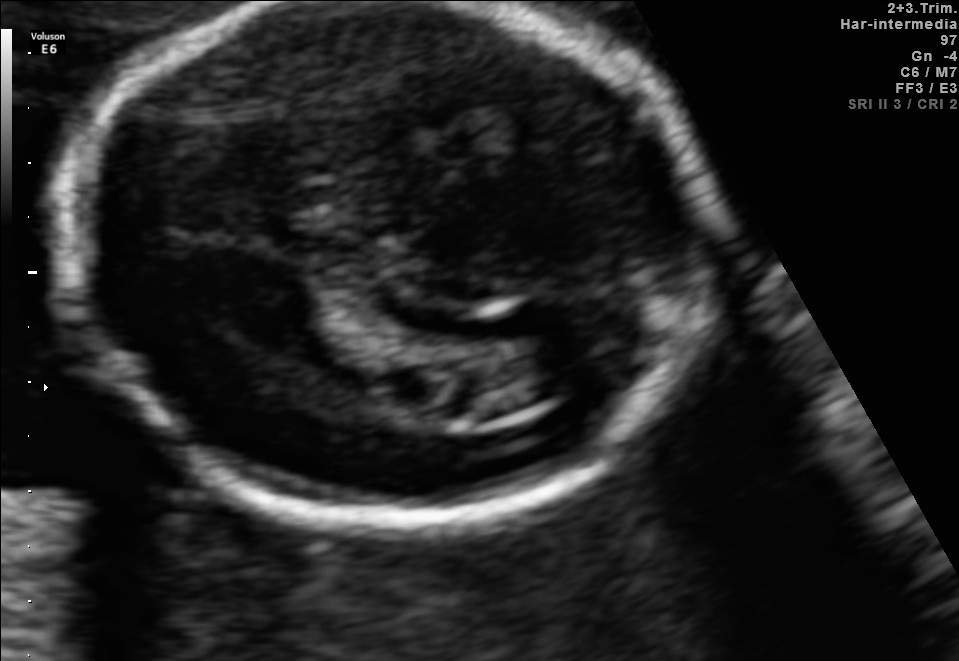
Fetal brain, trans-ventricular plane. Where is the fetal head?

Head bounding box: [47,3,736,542]